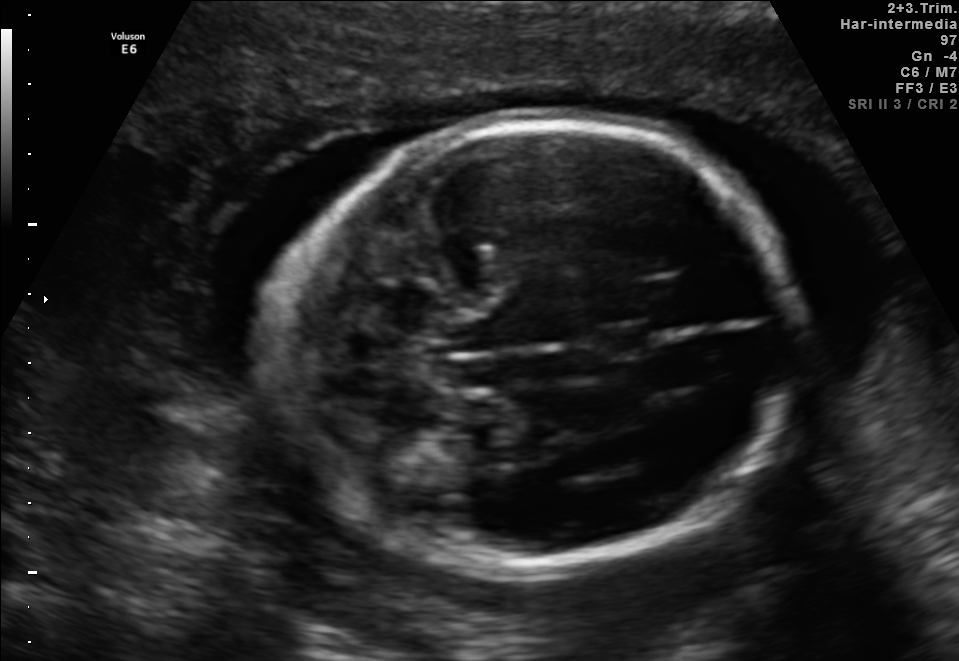
Fetal brain, trans-cerebellum plane. Where is the fetal head?

Head bounding box: [275,114,790,575]